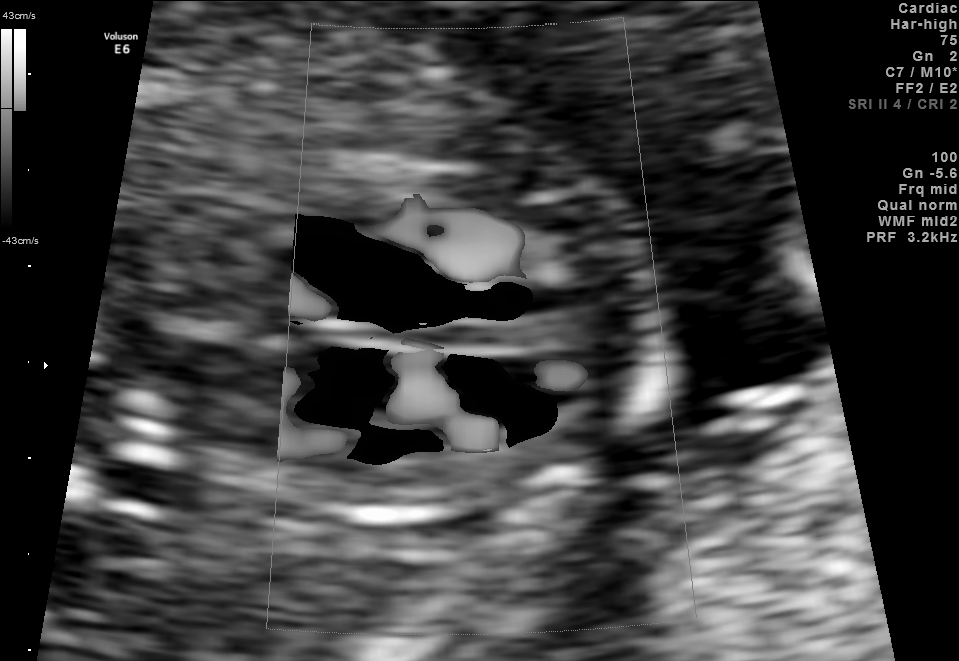
This is a 2D ultrasound frame. Does it show fetal abdomen, fetal brain, fetal femur, fetal thorax, maternal cervix, or other? If it's fetal brain and one of the three standard brain planes (trans-thalamic, trans-cerebellum, trans-ventricular), name which.

Other